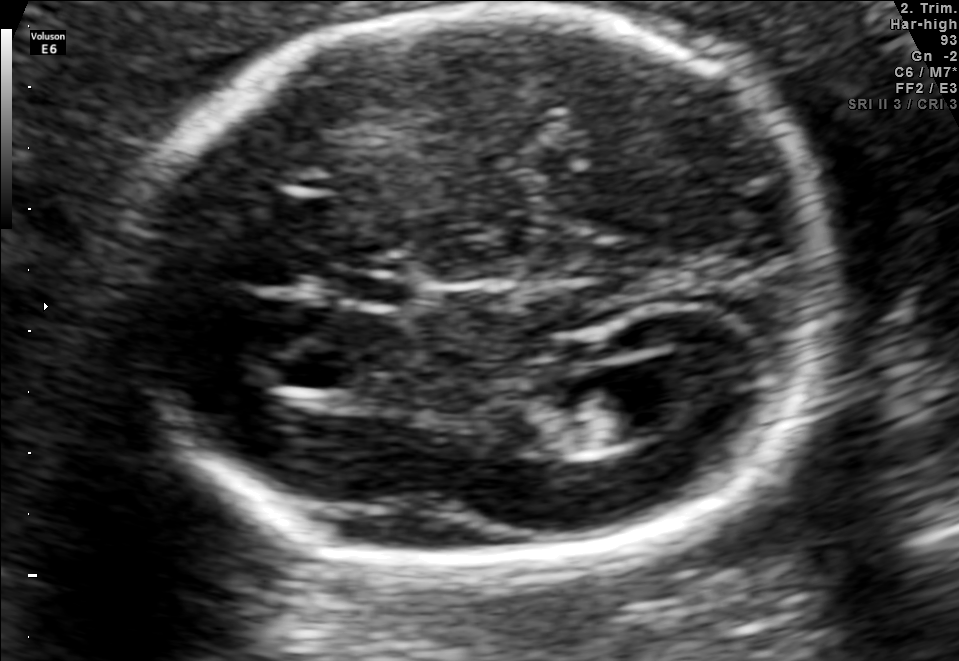
Fetal brain, trans-ventricular plane. Where is the cavum septum pellucidum?

CSP bounding box: [333,269,420,316]